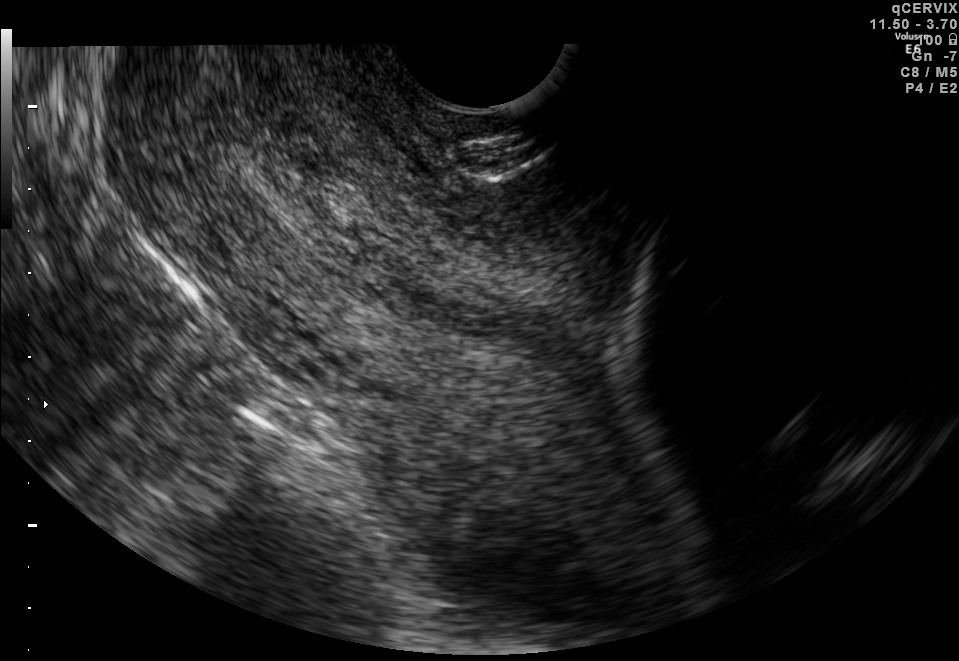
Identify the standard plane in this ultrasound image: fetal abdomen, fetal brain, fetal femur, fetal thorax, maternal cervix, or other. If it's fetal brain and one of the three standard brain planes (trans-thalamic, trans-cerebellum, trans-ventricular), name which.

Maternal cervix